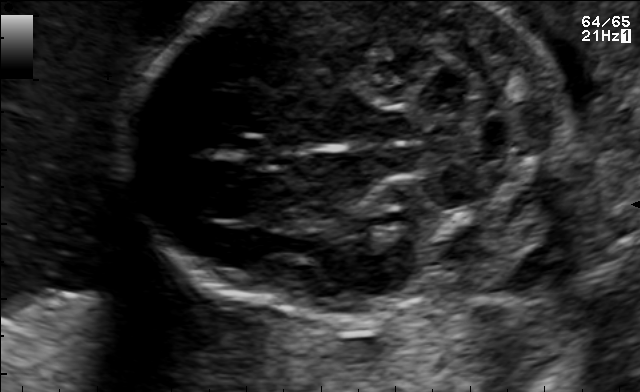
Fetal brain, trans-cerebellum plane. Give [x1,y1,x2,y2] bounding boxes for each visible structure among: fetal head, CSP, LV.

Head: [126,1,561,315]